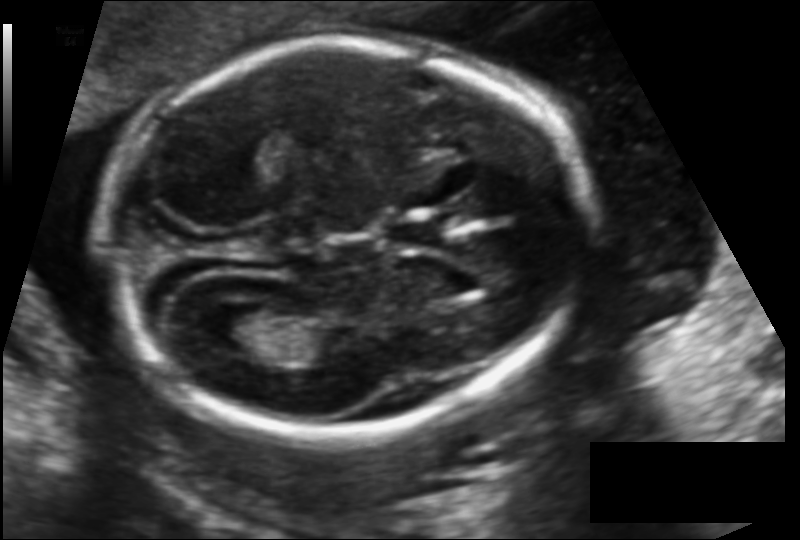
Fetal head ultrasound. Image width: 98.7 mm. Give [x1,y1,x2,y2] bounding boxes for each visible structure among: fetal head, CSP, LV.

Head: [100,42,593,428]
CSP: [386,211,451,252]
Lateral ventricle: [200,308,271,352]